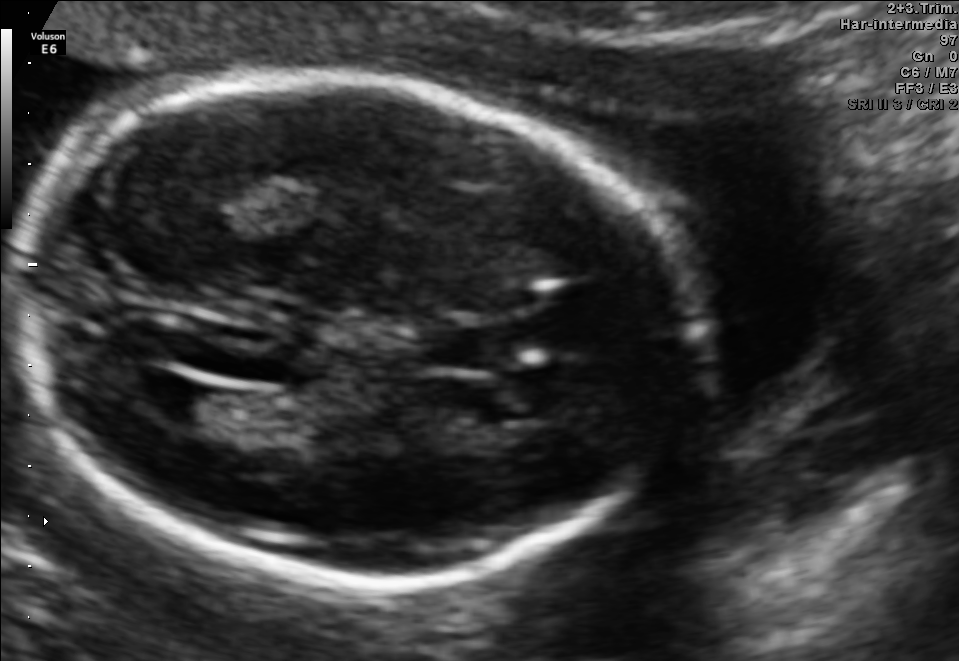
In this fetal brain, trans-ventricular plane, give the bounding box of the fetal head.

[10,65,719,596]